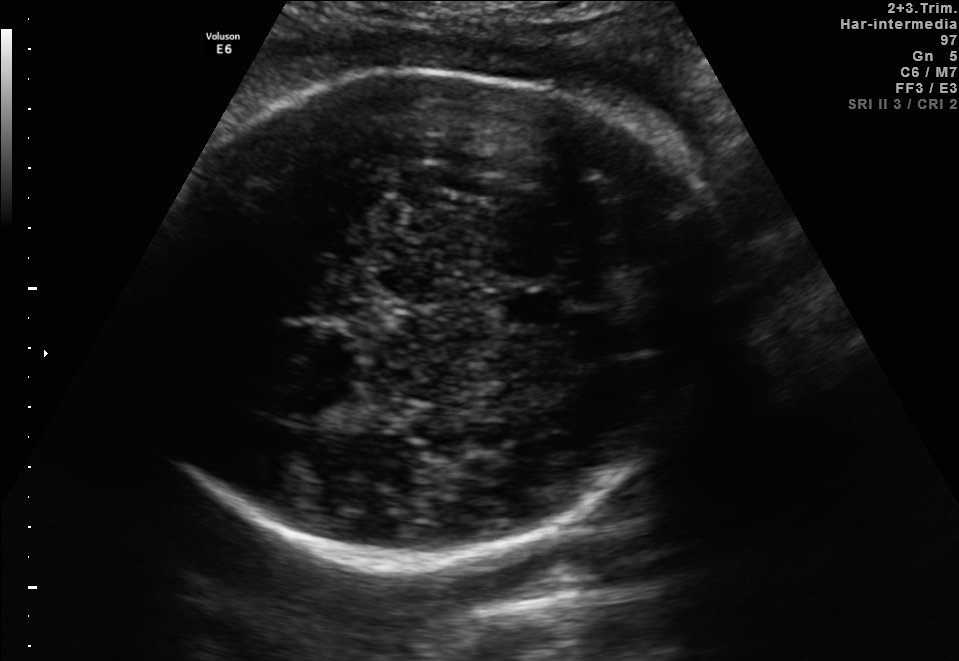
In this fetal brain, trans-thalamic plane, give the bounding box of the lateral ventricle.

[257,364,352,434]